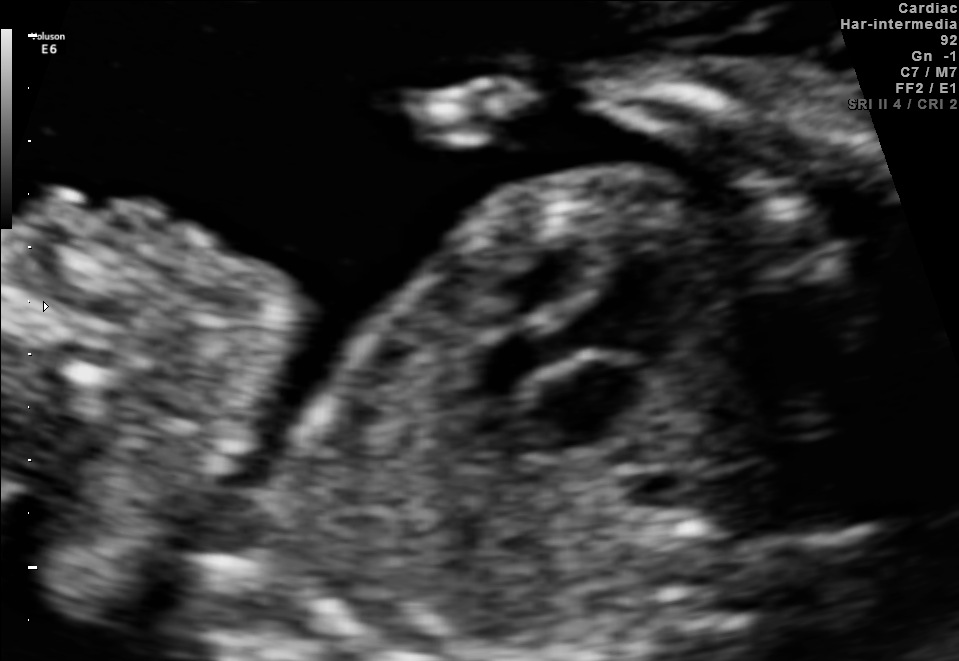
Identify the standard plane in this ultrasound image: fetal abdomen, fetal brain, fetal femur, fetal thorax, maternal cervix, or other. If it's fetal brain and one of the three standard brain planes (trans-thalamic, trans-cerebellum, trans-ventricular), name which.

Fetal thorax